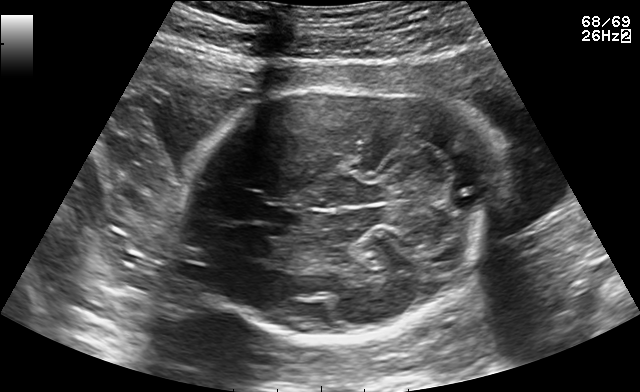
In this fetal brain, trans-cerebellum plane, give bounding boxes for the head outline, cavum septum pellucidum (CSP), and lateral ventricle (LV), where visible.

Head: [177,78,507,337]